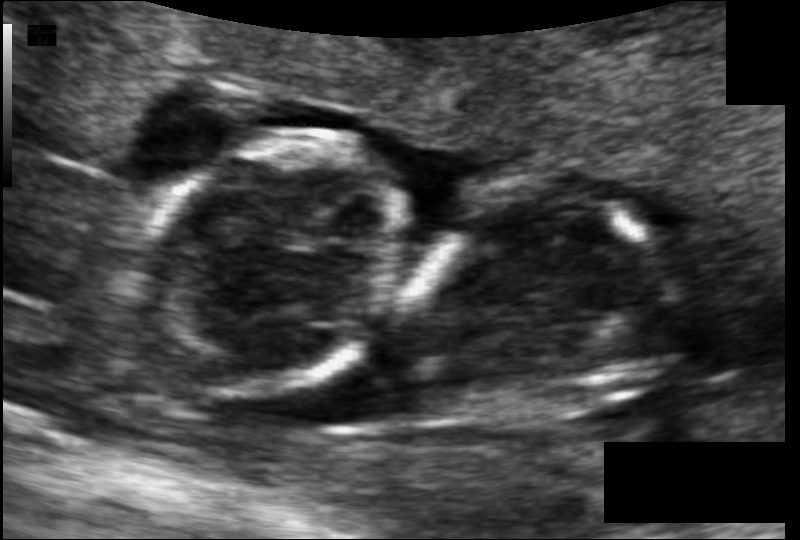
Fetal head ultrasound. Image width: 68.1 mm. Where is the fetal head?

Head bounding box: [138,140,401,392]